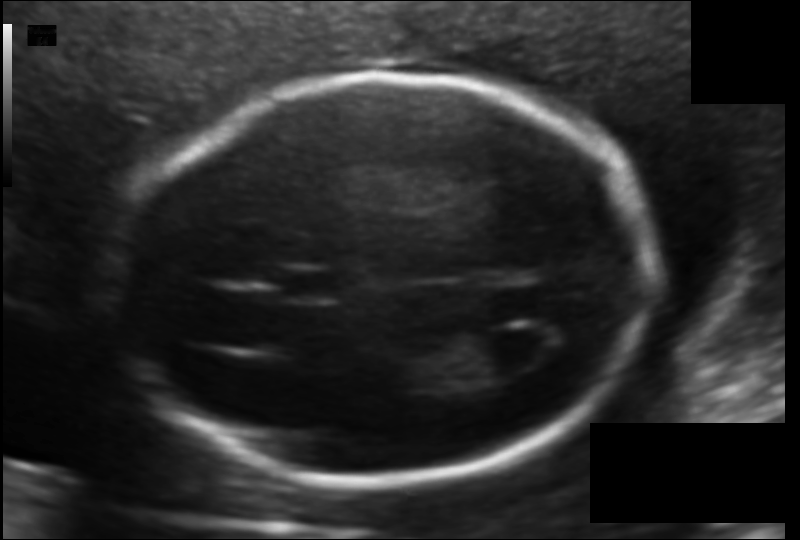
Fetal head ultrasound. Image width: 93.0 mm. Where is the cavum septum pellucidum?

CSP bounding box: [270,269,342,300]